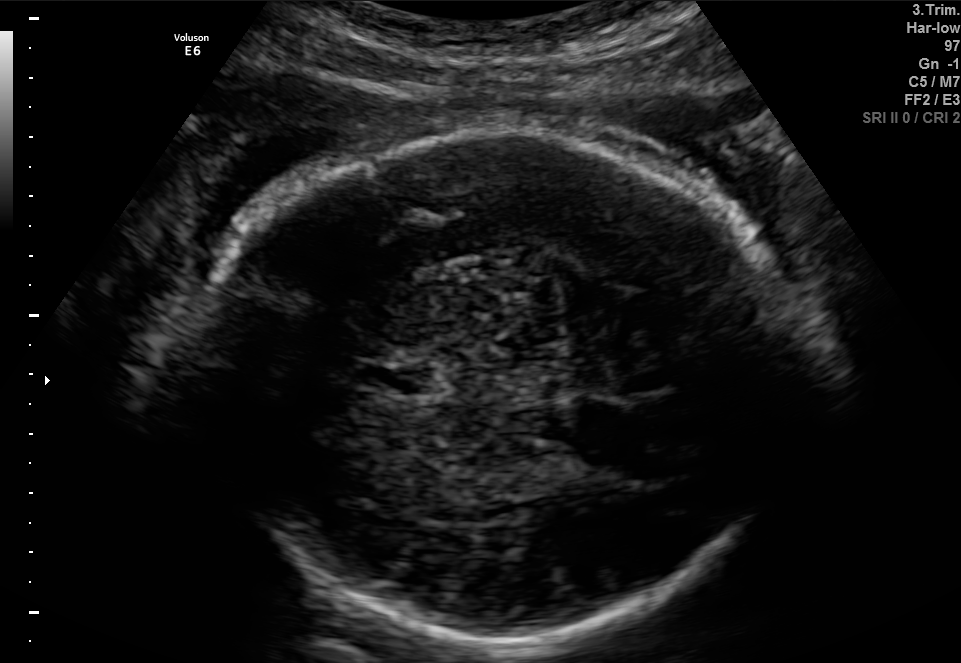
Fetal brain, trans-thalamic plane. Where is the fetal head?

Head bounding box: [188,130,809,643]